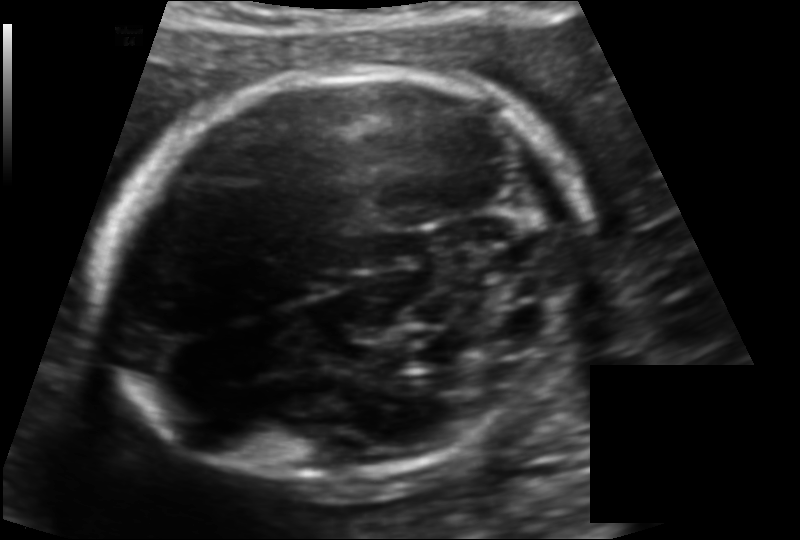
Fetal head ultrasound. Image width: 100.1 mm. Locate the fetal head and, if visible, the cavum septum pellucidum (CSP) and lateral ventricle (LV). Give bounding boxes as [x1,y1,x2,y2].

Head: [103,66,586,487]